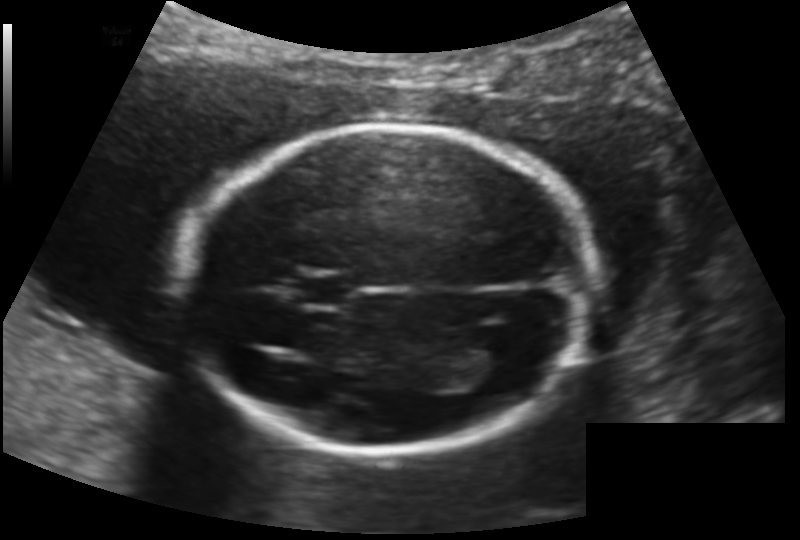
Fetal head ultrasound. Image width: 116.3 mm. Where is the lateral ventricle?

Lateral ventricle bounding box: [456,348,518,388]